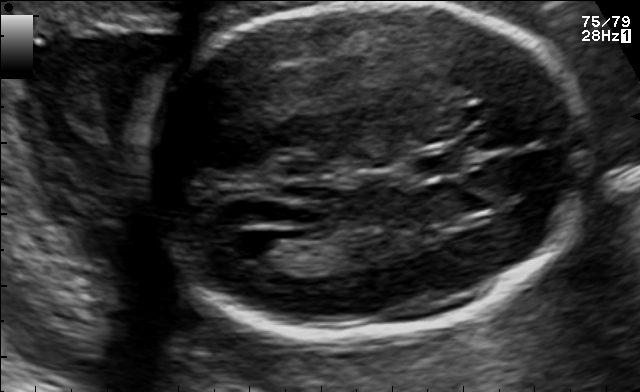
In this fetal brain, trans-ventricular plane, give the bounding box of the lateral ventricle.

[217,226,287,264]